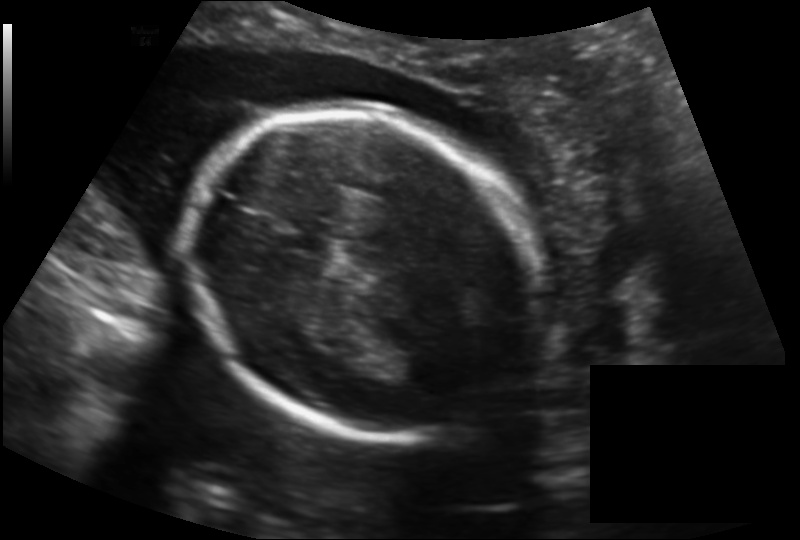
In this fetal head ultrasound, give the bounding box of the fetal head. Image width: 131.3 mm.

[189,106,537,440]